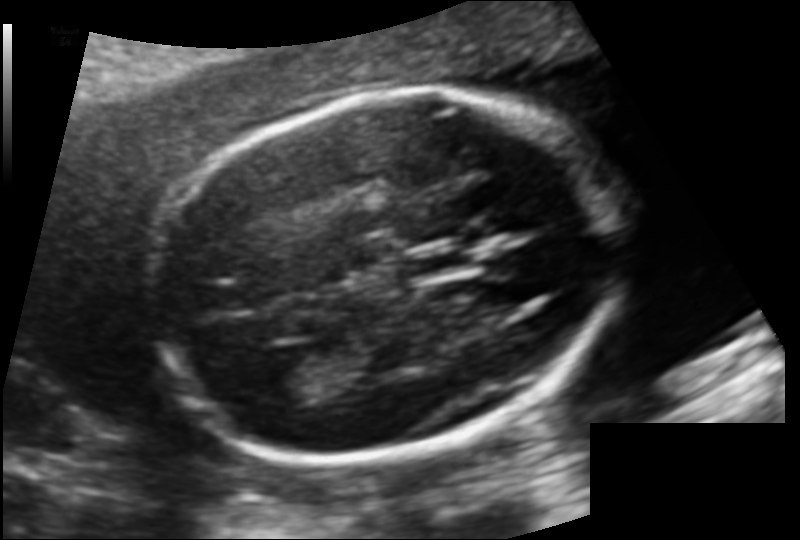
Fetal head ultrasound. Image width: 96.3 mm. Give [x1,y1,x2,y2] bounding boxes for each visible structure among: fetal head, CSP, LV.

Head: [152,92,613,459]
CSP: [405,243,469,282]
Lateral ventricle: [256,352,337,411]